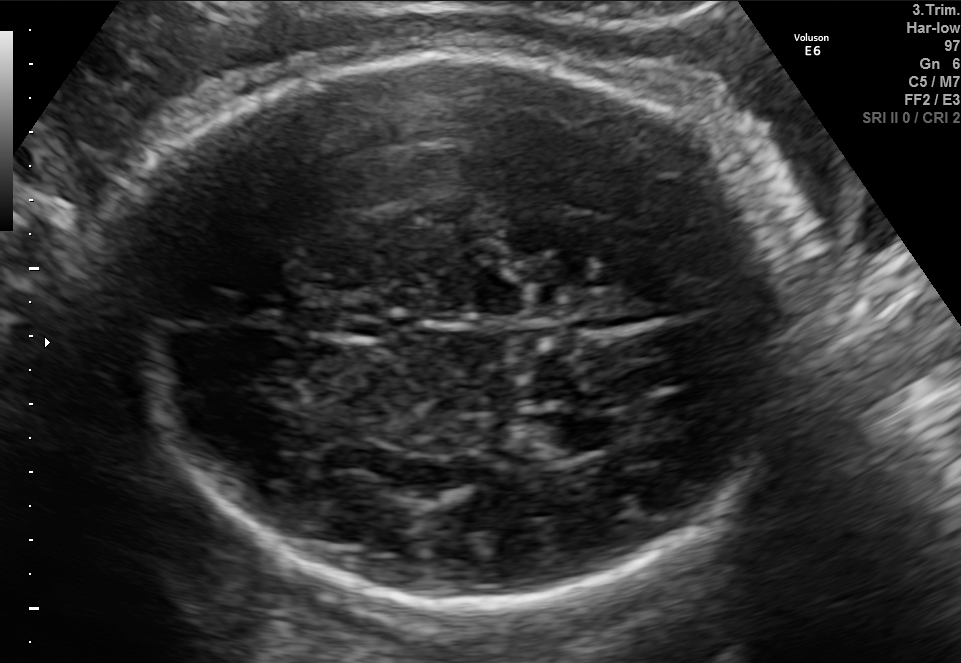
Fetal brain, trans-thalamic plane. Give [x1,y1,x2,y2] bounding boxes for each visible structure among: fetal head, CSP, LV.

Head: [109,42,794,605]
Lateral ventricle: [525,397,626,465]